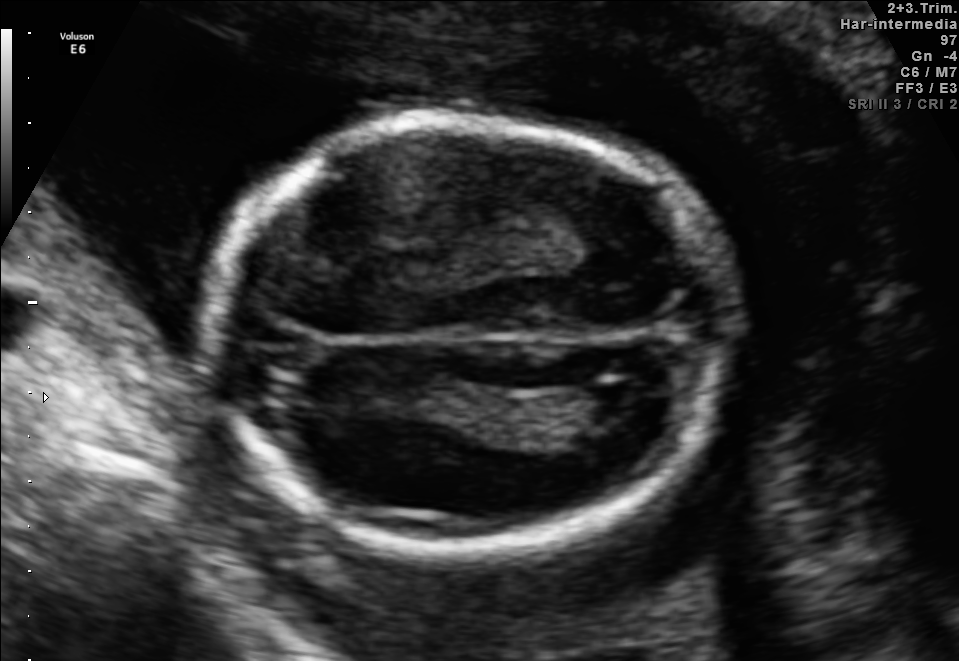
Fetal brain, trans-ventricular plane. Locate the fetal head.

Head: [191,108,748,559]